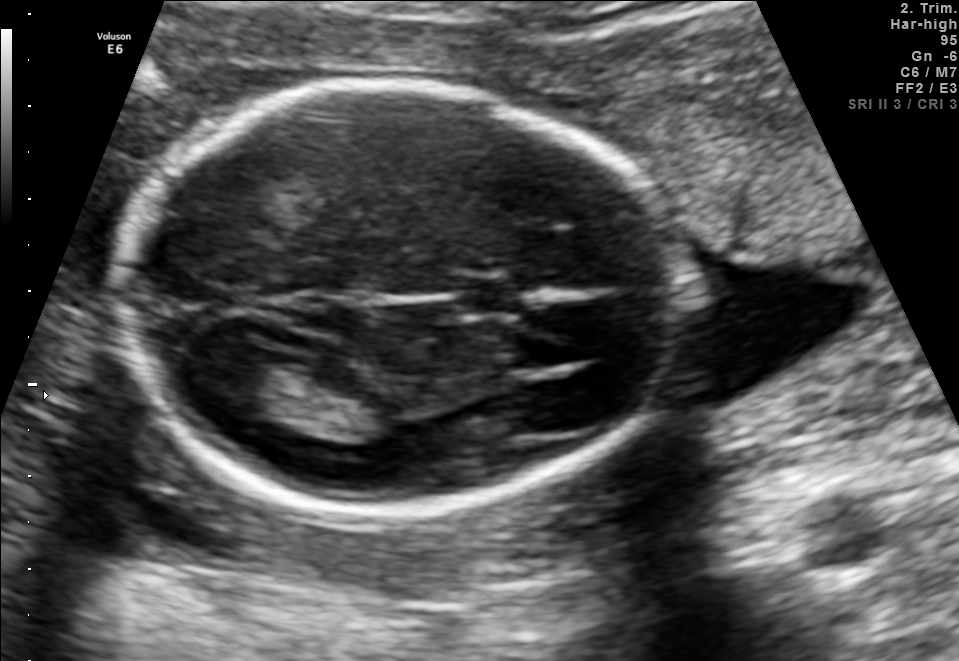
In this fetal brain, trans-thalamic plane, give the bounding box of the cavum septum pellucidum.

[453,278,522,313]